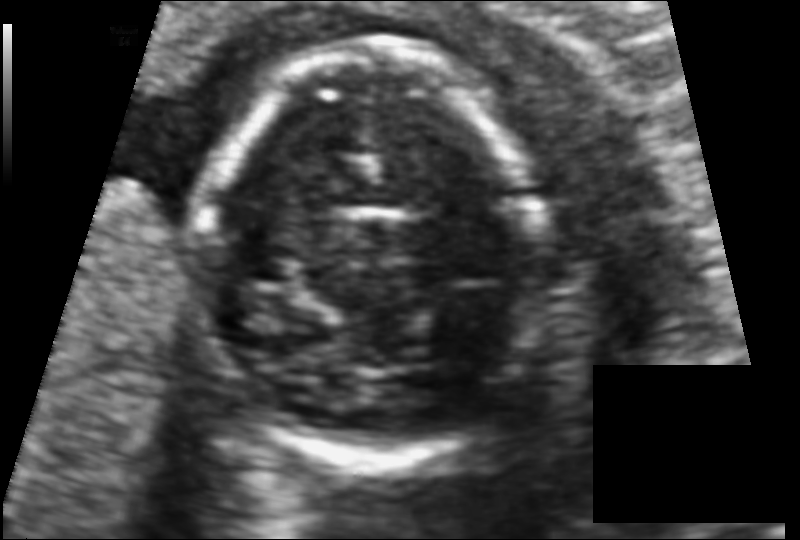
Estimate the fetal head circumference from this 2D ultrasound. Image width: 74.5 mm.

Head circumference: 112.7 mm.